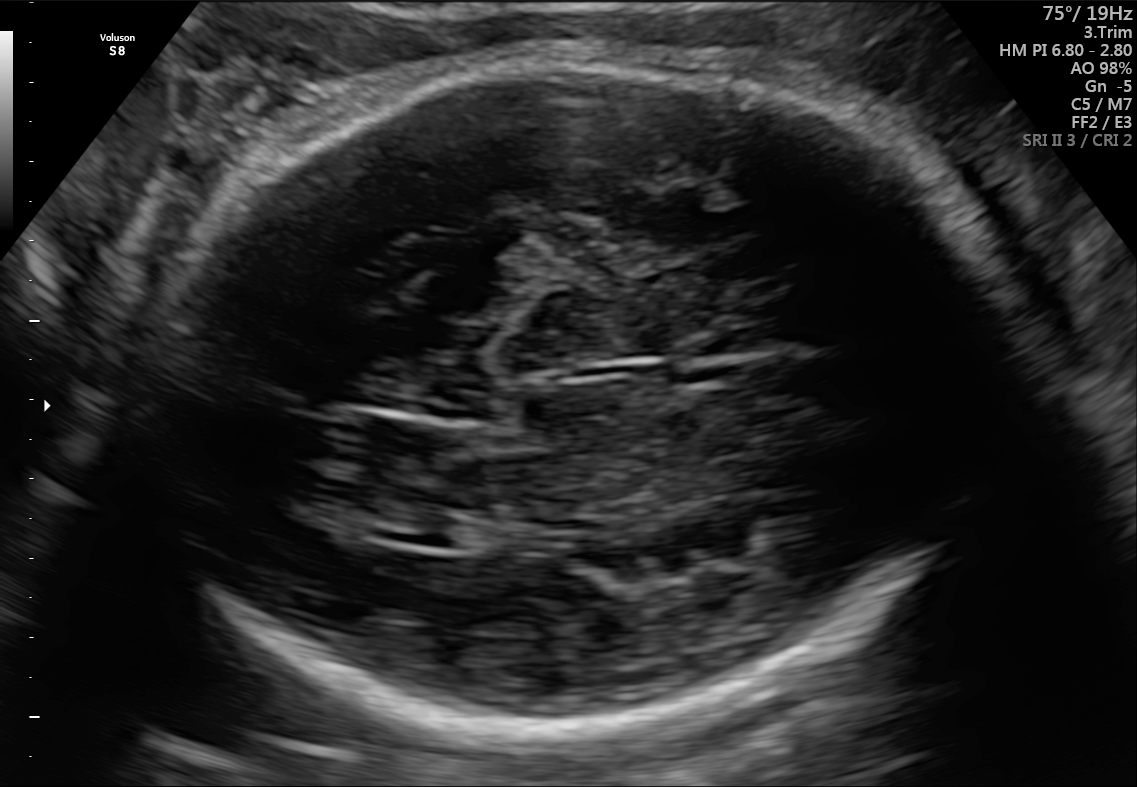
Fetal brain, trans-thalamic plane. Locate the fetal head.

Head: [142,58,1018,731]